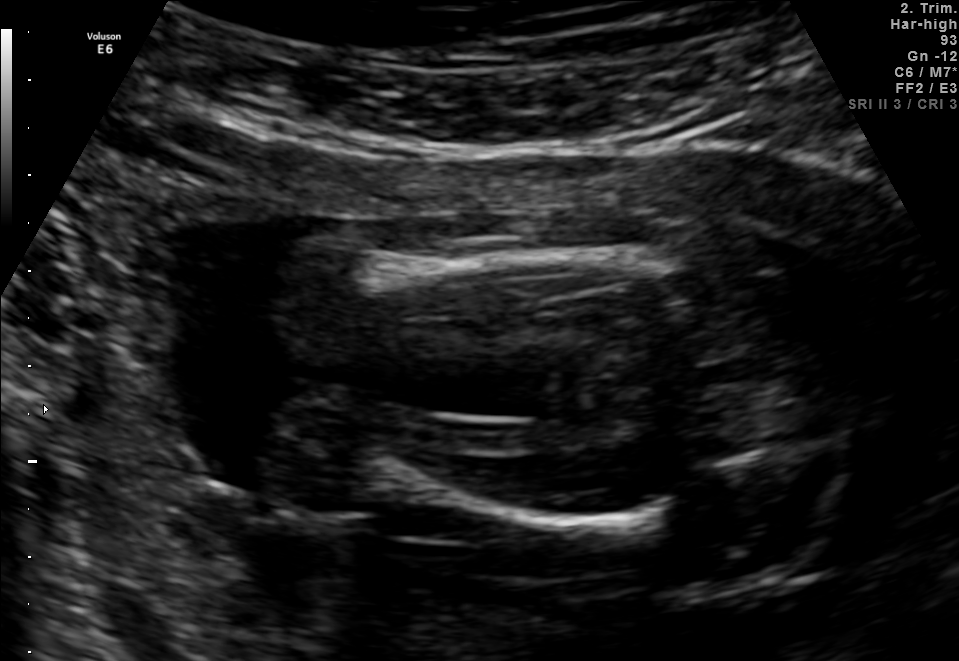
Identify the standard plane in this ultrasound image: fetal abdomen, fetal brain, fetal femur, fetal thorax, maternal cervix, or other. If it's fetal brain and one of the three standard brain planes (trans-thalamic, trans-cerebellum, trans-ventricular), name which.

Fetal femur